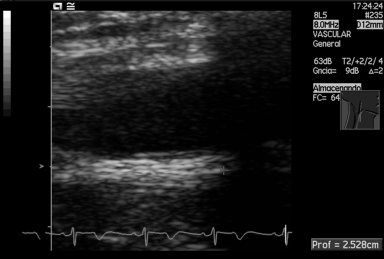
Classify this ultrasound image as one of these — fetal abdomen, fetal brain, fetal femur, fetal thorax, maternal cervix, or other. If it's fetal brain and one of the three standard brain planes (trans-thalamic, trans-cerebellum, trans-ventricular), name which.

Other